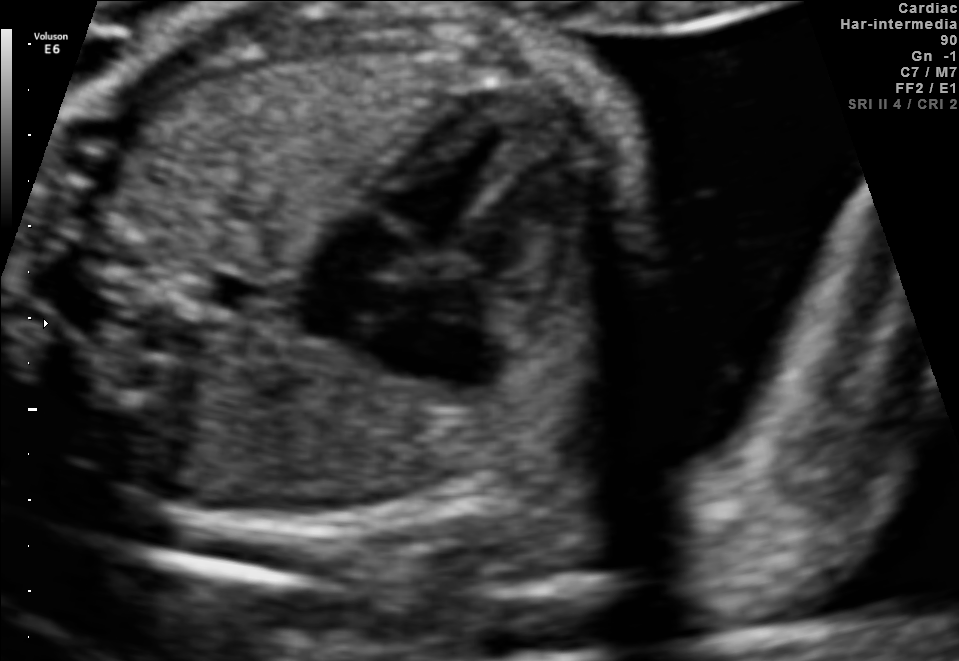
Classify this ultrasound image as one of these — fetal abdomen, fetal brain, fetal femur, fetal thorax, maternal cervix, or other. If it's fetal brain and one of the three standard brain planes (trans-thalamic, trans-cerebellum, trans-ventricular), name which.

Fetal thorax